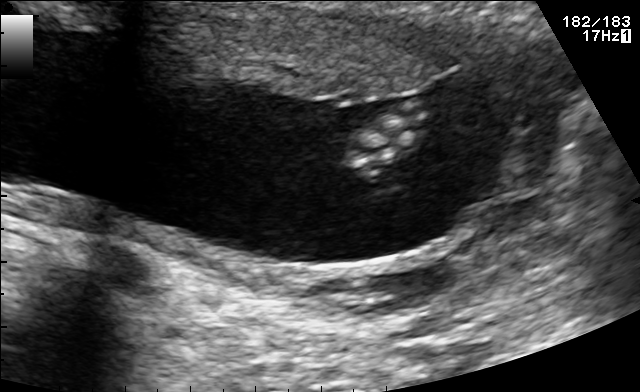
Which standard ultrasound plane is shown: fetal abdomen, fetal brain, fetal femur, fetal thorax, maternal cervix, or other? If it's fetal brain and one of the three standard brain planes (trans-thalamic, trans-cerebellum, trans-ventricular), name which.

Other